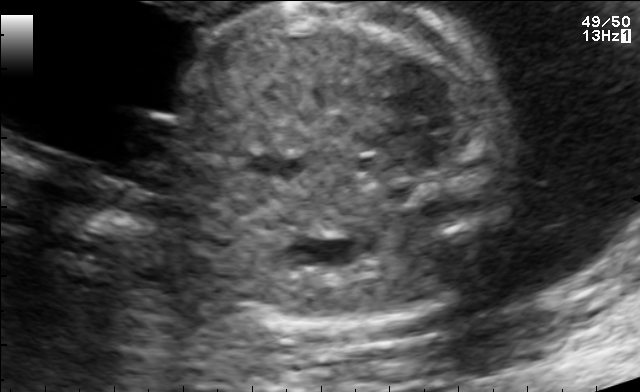
Which standard ultrasound plane is shown: fetal abdomen, fetal brain, fetal femur, fetal thorax, maternal cervix, or other? If it's fetal brain and one of the three standard brain planes (trans-thalamic, trans-cerebellum, trans-ventricular), name which.

Fetal abdomen